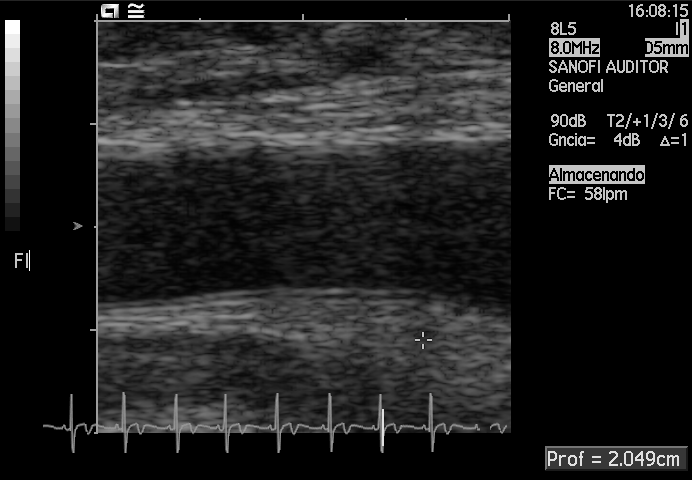
Identify the standard plane in this ultrasound image: fetal abdomen, fetal brain, fetal femur, fetal thorax, maternal cervix, or other. If it's fetal brain and one of the three standard brain planes (trans-thalamic, trans-cerebellum, trans-ventricular), name which.

Other